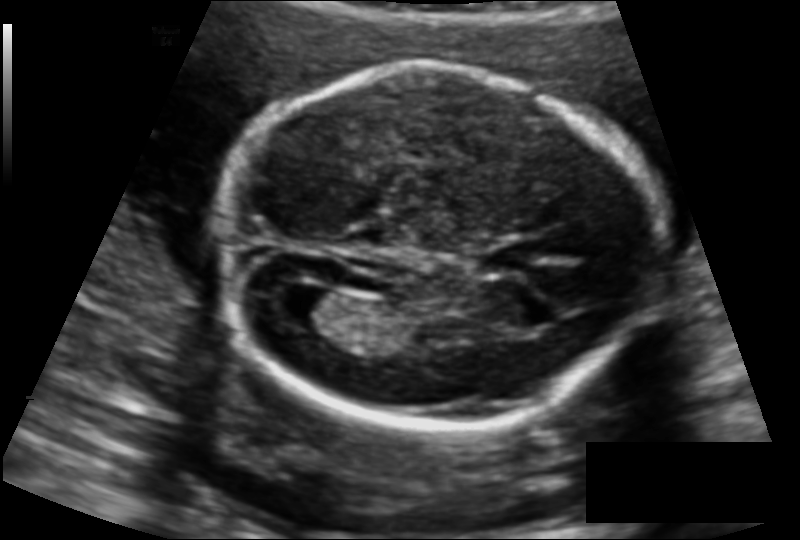
Estimate the fetal head circumference from this 2D ultrasound.

Head circumference: 161.4 mm (image width 101.8 mm).